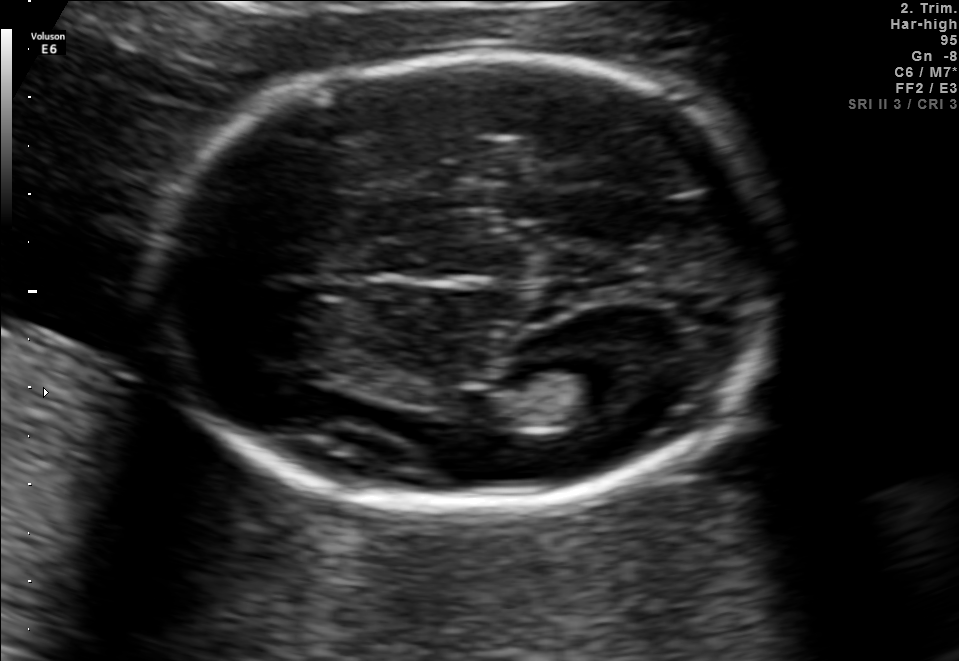
Fetal brain, trans-thalamic plane. Locate the fetal head and, if visible, the cavum septum pellucidum (CSP) and lateral ventricle (LV). Give bounding boxes as [x1,y1,x2,y2].

Head: [144,54,773,511]
Lateral ventricle: [526,341,659,431]